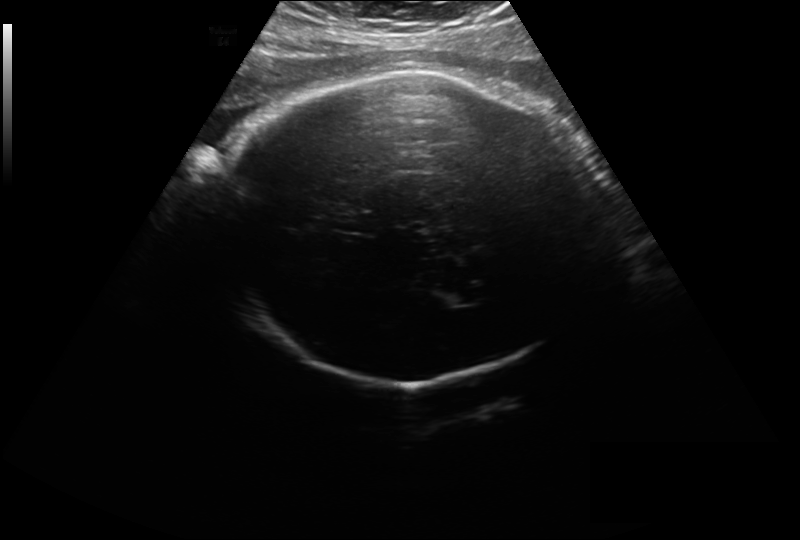
In this fetal head ultrasound, give bounding boxes for the head outline, cavum septum pellucidum (CSP), and lateral ventricle (LV), where visible. Image width: 237.5 mm.

Head: [216,70,602,383]